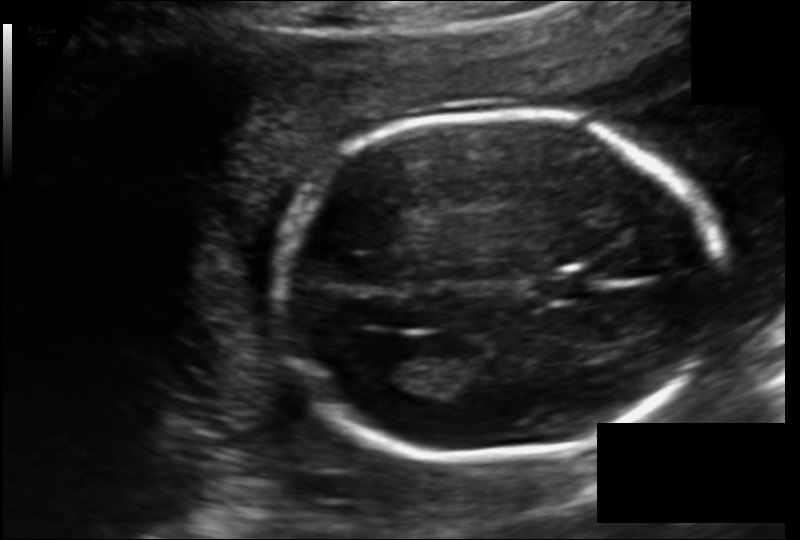
Fetal head ultrasound. Image width: 107.8 mm. Where is the fetal head?

Head bounding box: [274,110,729,454]